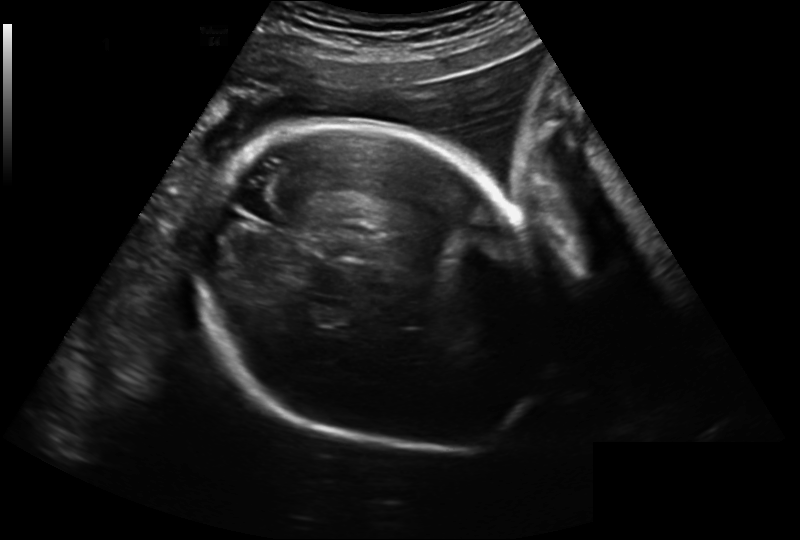
Fetal head ultrasound. Image width: 192.8 mm. Where is the fetal head?

Head bounding box: [199,119,552,453]